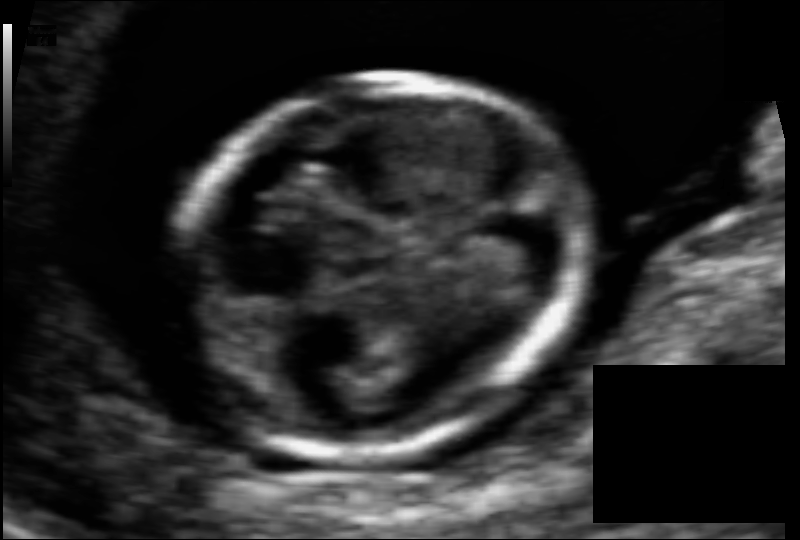
In this fetal head ultrasound, give the bounding box of the fetal head. Image width: 43.2 mm.

[173,74,583,458]